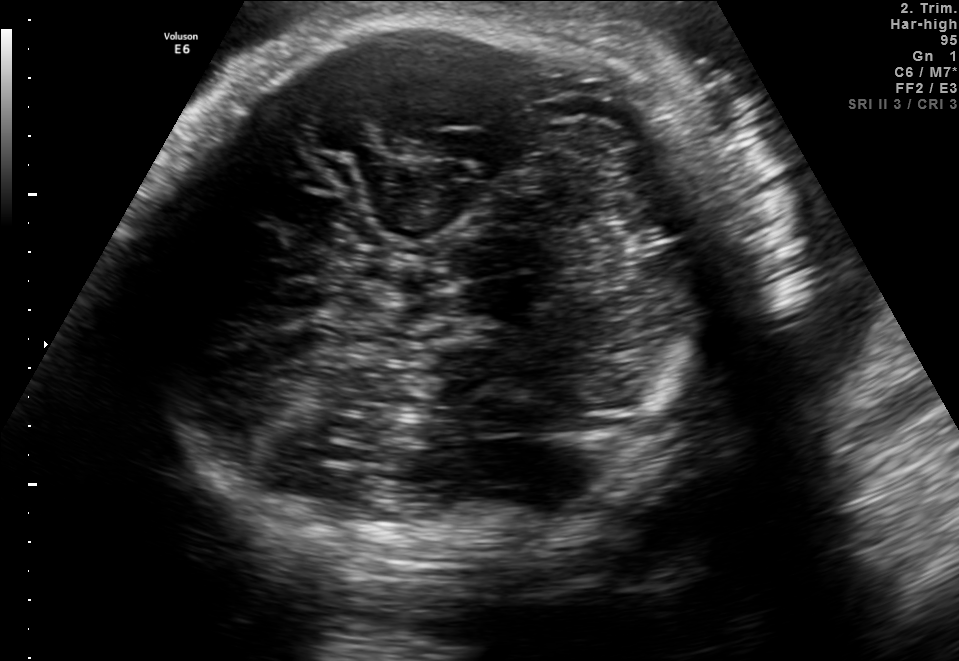
Fetal brain, trans-thalamic plane. Where is the fetal head?

Head bounding box: [133,15,742,570]